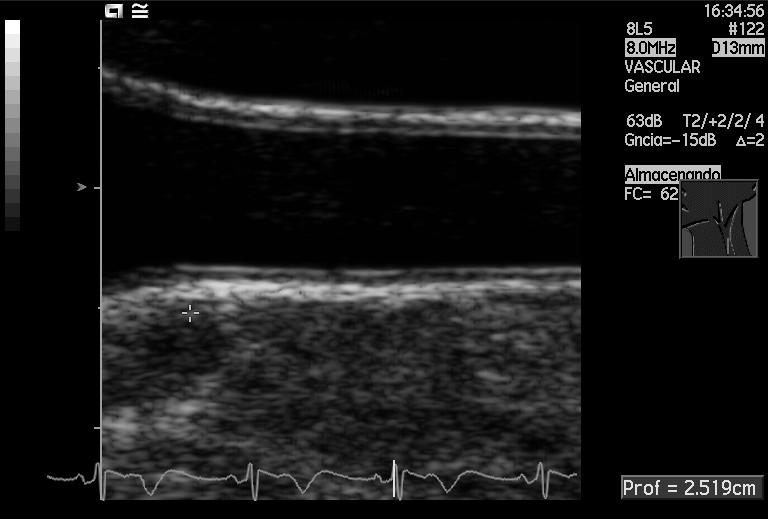
Classify this ultrasound image as one of these — fetal abdomen, fetal brain, fetal femur, fetal thorax, maternal cervix, or other. If it's fetal brain and one of the three standard brain planes (trans-thalamic, trans-cerebellum, trans-ventricular), name which.

Other